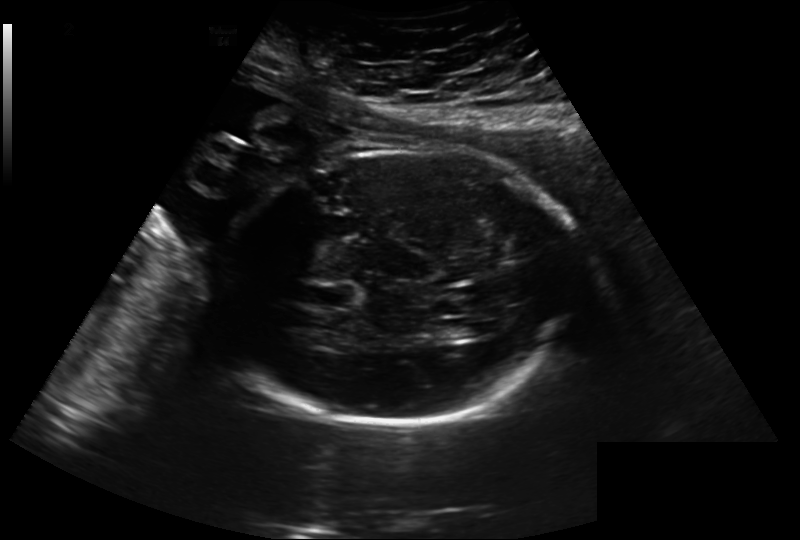
What is the fetal head circumference? Image width is 208.3 mm.

269.0 mm